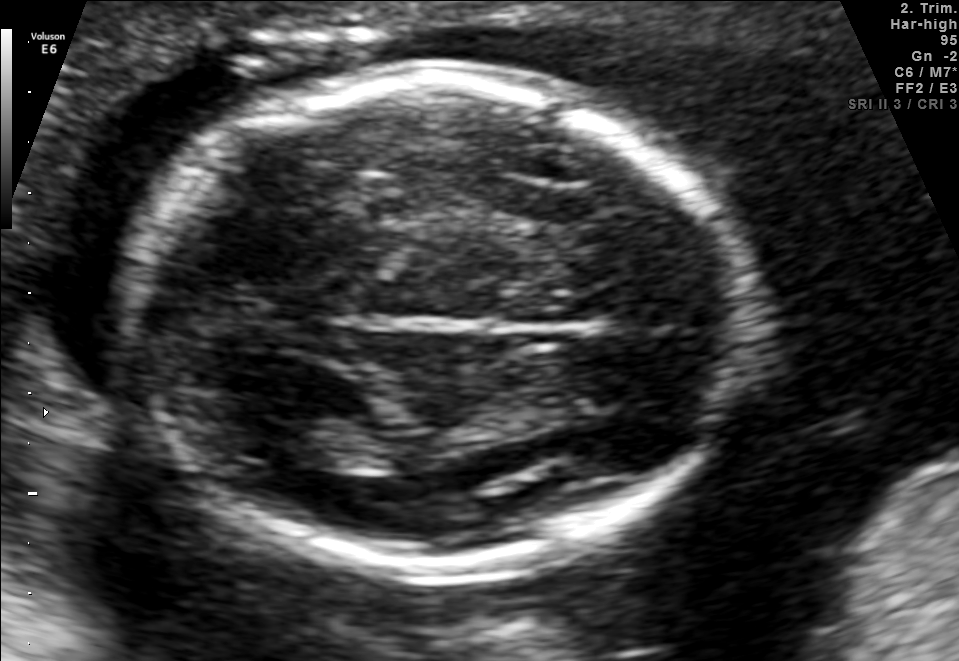
Fetal brain, trans-thalamic plane. Where is the fetal head?

Head bounding box: [119,76,750,569]